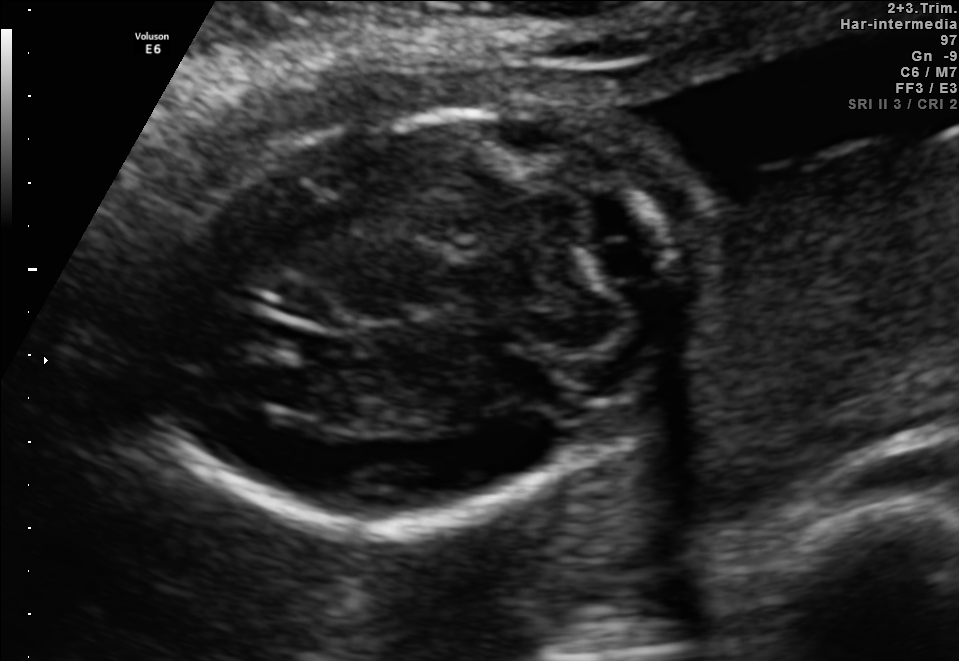
Which standard ultrasound plane is shown: fetal abdomen, fetal brain, fetal femur, fetal thorax, maternal cervix, or other? If it's fetal brain and one of the three standard brain planes (trans-thalamic, trans-cerebellum, trans-ventricular), name which.

Fetal brain (trans-cerebellum plane)